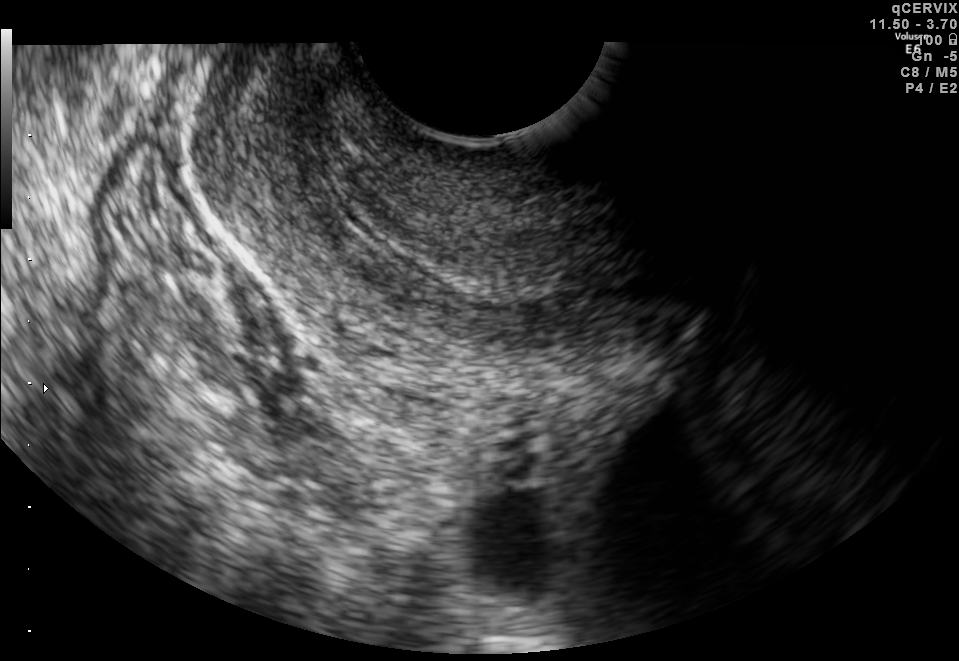
Classify this ultrasound image as one of these — fetal abdomen, fetal brain, fetal femur, fetal thorax, maternal cervix, or other. If it's fetal brain and one of the three standard brain planes (trans-thalamic, trans-cerebellum, trans-ventricular), name which.

Maternal cervix